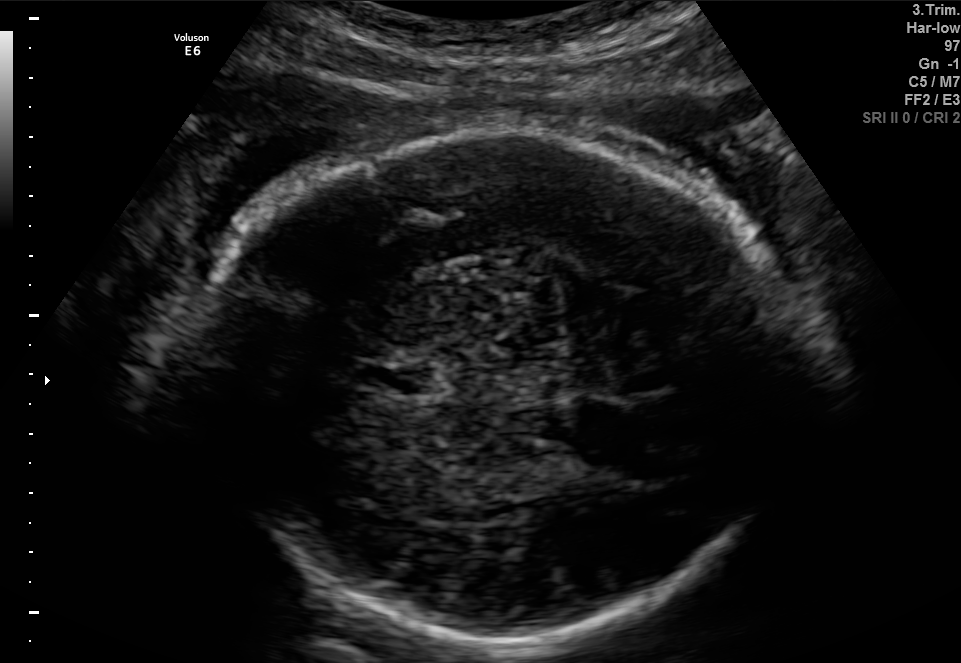
Fetal brain, trans-thalamic plane. Give [x1,y1,x2,y2] bounding boxes for each visible structure among: fetal head, CSP, LV.

Head: [188,130,809,643]
CSP: [357,360,420,398]